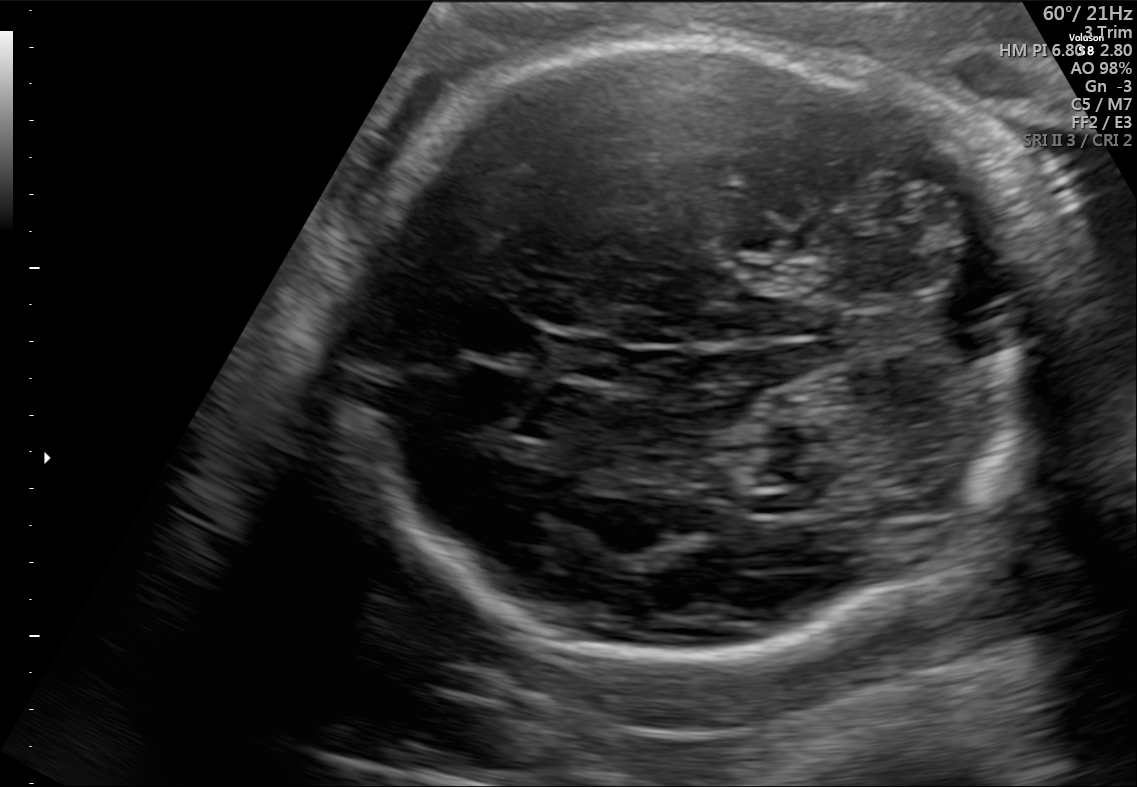
Fetal brain, trans-cerebellum plane. Give [x1,y1,x2,y2] bounding boxes for each visible structure among: fetal head, CSP, LV.

Head: [345,42,1034,655]